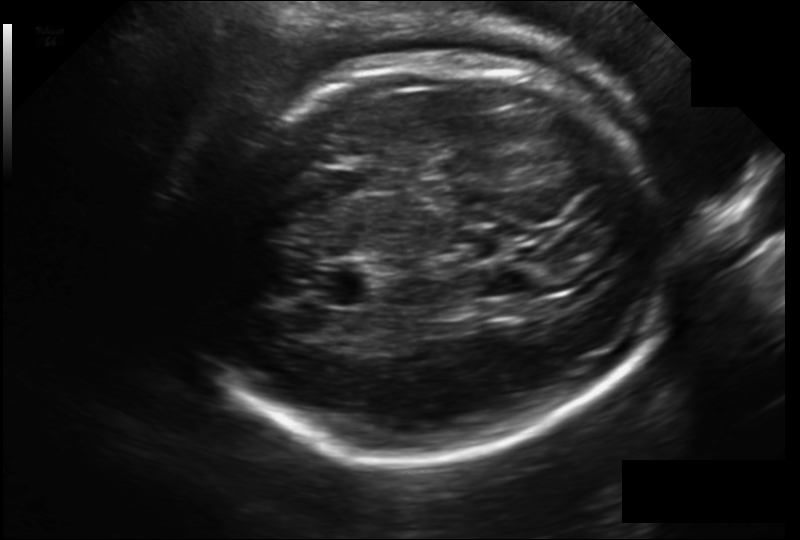
Fetal head ultrasound. Image width: 162.0 mm. Locate the fetal head and, if visible, the cavum septum pellucidum (CSP) and lateral ventricle (LV). Give bounding boxes as [x1,y1,x2,y2].

Head: [183,54,664,462]